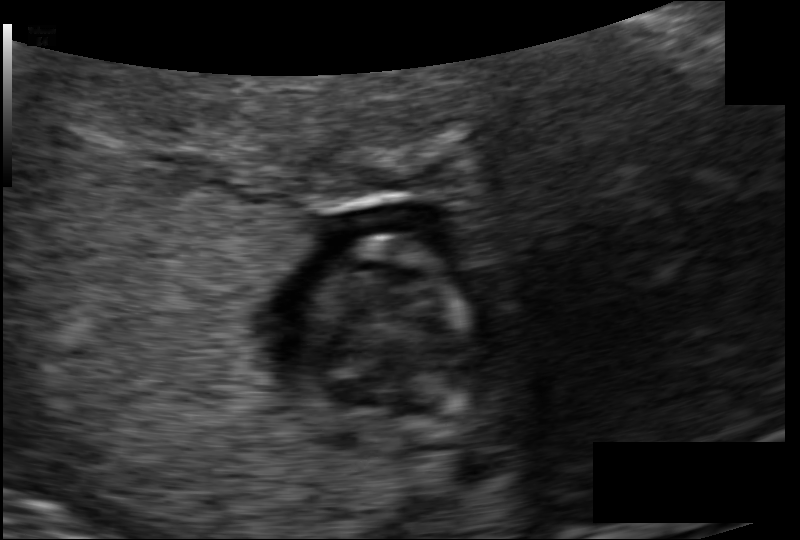
Fetal head ultrasound. Image width: 78.7 mm. Locate the fetal head and, if visible, the cavum septum pellucidum (CSP) and lateral ventricle (LV). Give bounding boxes as [x1,y1,x2,y2].

Head: [306,237,467,432]